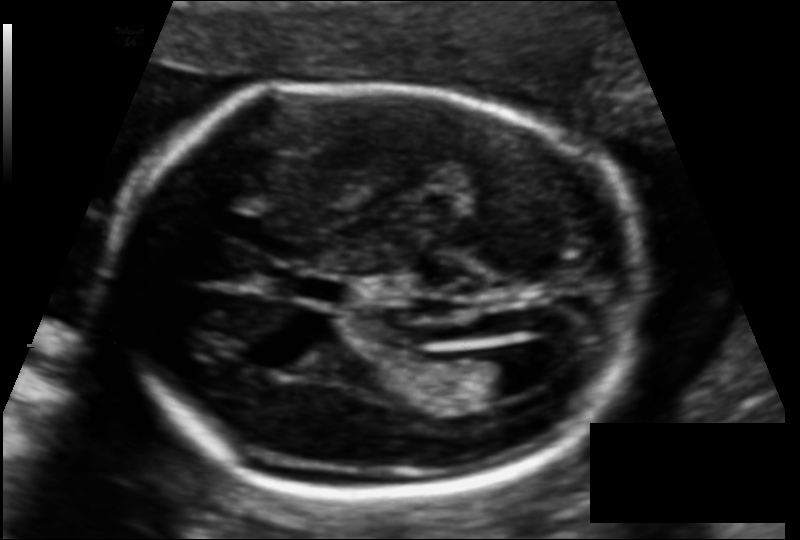
Fetal head ultrasound. Image width: 92.4 mm. Where is the fetal head?

Head bounding box: [105,87,647,493]